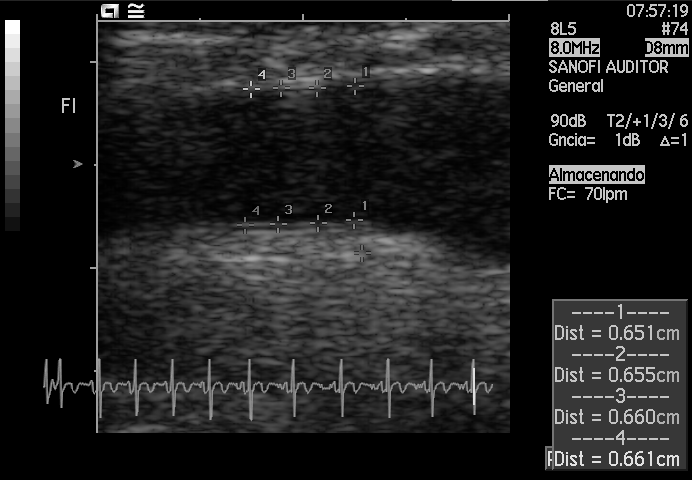
Classify this ultrasound image as one of these — fetal abdomen, fetal brain, fetal femur, fetal thorax, maternal cervix, or other. If it's fetal brain and one of the three standard brain planes (trans-thalamic, trans-cerebellum, trans-ventricular), name which.

Other